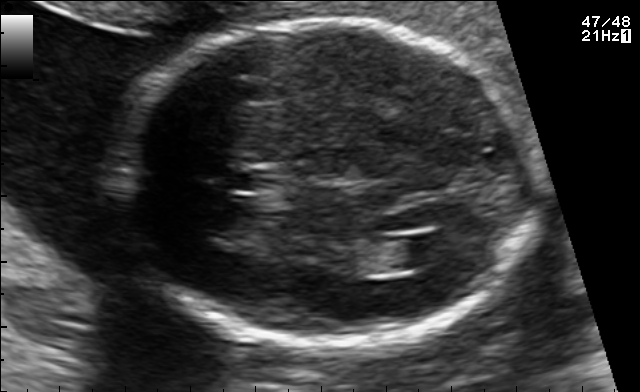
Fetal brain, trans-ventricular plane. Locate the lateral ventricle.

Lateral ventricle: [392,230,453,269]